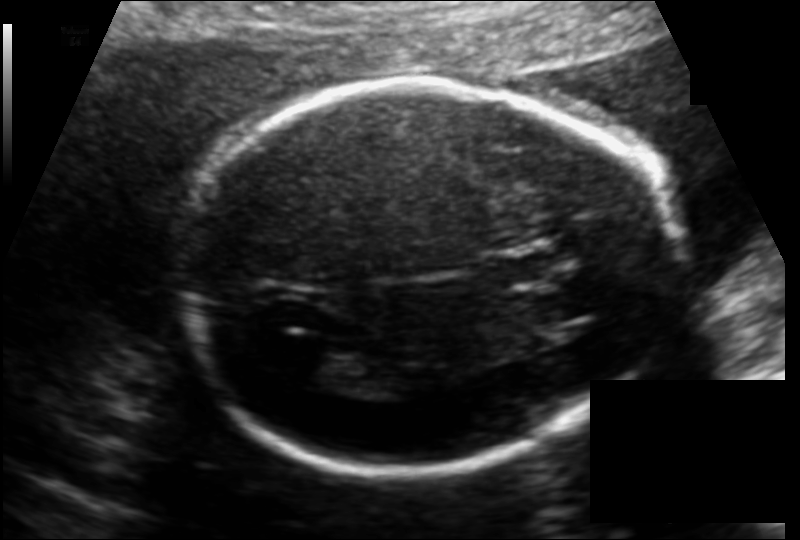
In this fetal head ultrasound, give the bounding box of the cavum septum pellucidum. Image width: 104.3 mm.

[491,238,571,291]